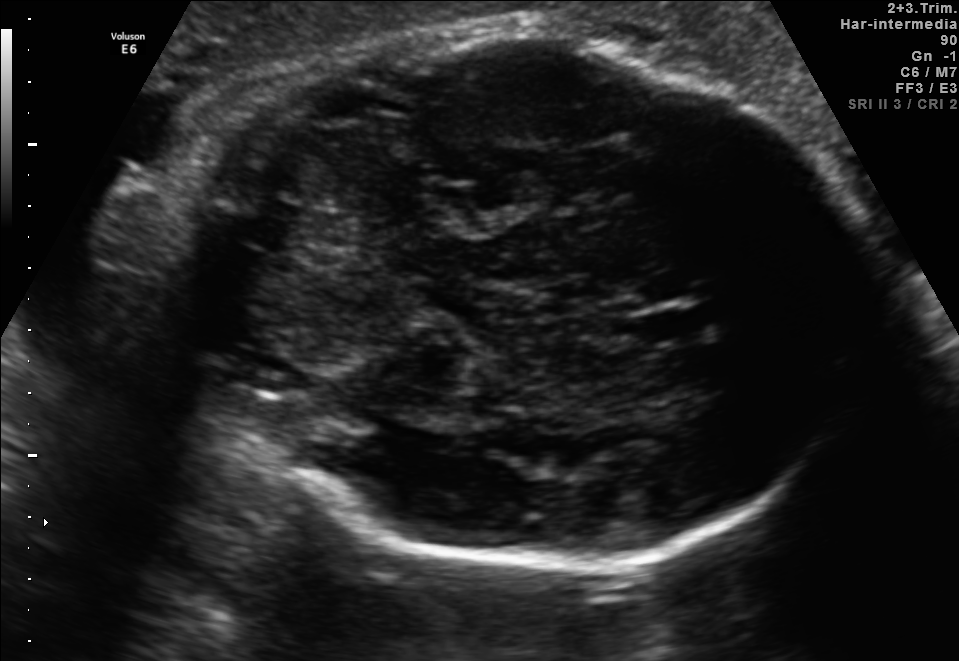
Fetal brain, trans-cerebellum plane. Where is the fetal head?

Head bounding box: [171,30,856,569]